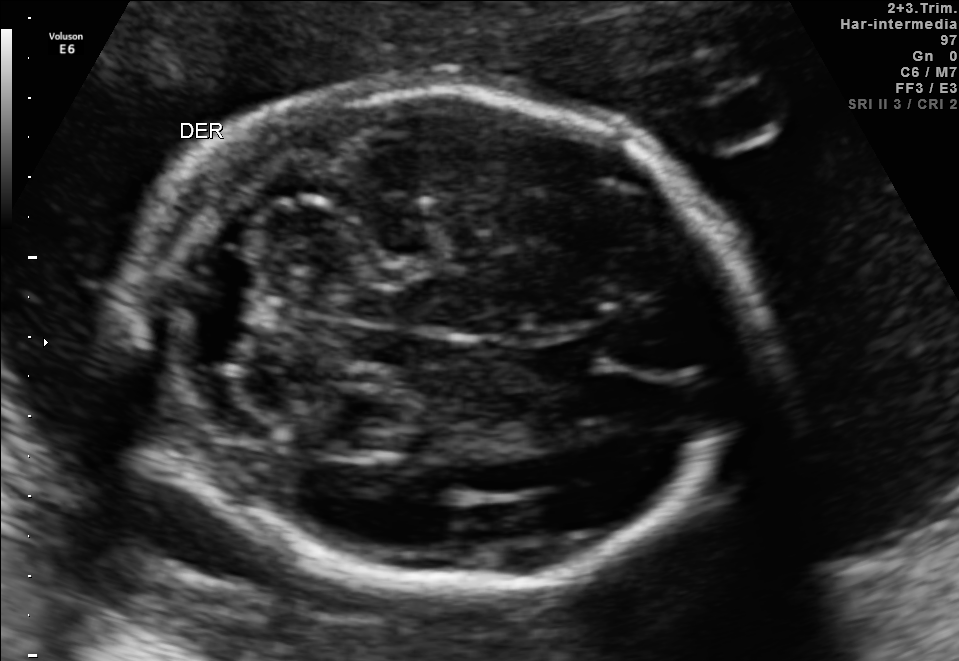
Classify this ultrasound image as one of these — fetal abdomen, fetal brain, fetal femur, fetal thorax, maternal cervix, or other. If it's fetal brain and one of the three standard brain planes (trans-thalamic, trans-cerebellum, trans-ventricular), name which.

Fetal brain (trans-cerebellum plane)